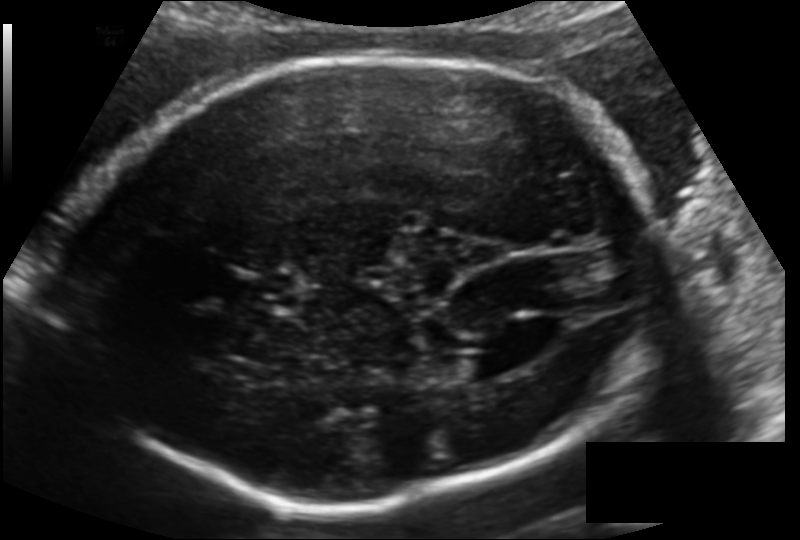
Fetal head ultrasound. Image width: 118.6 mm. Locate the lateral ventricle.

Lateral ventricle: [446,346,508,391]